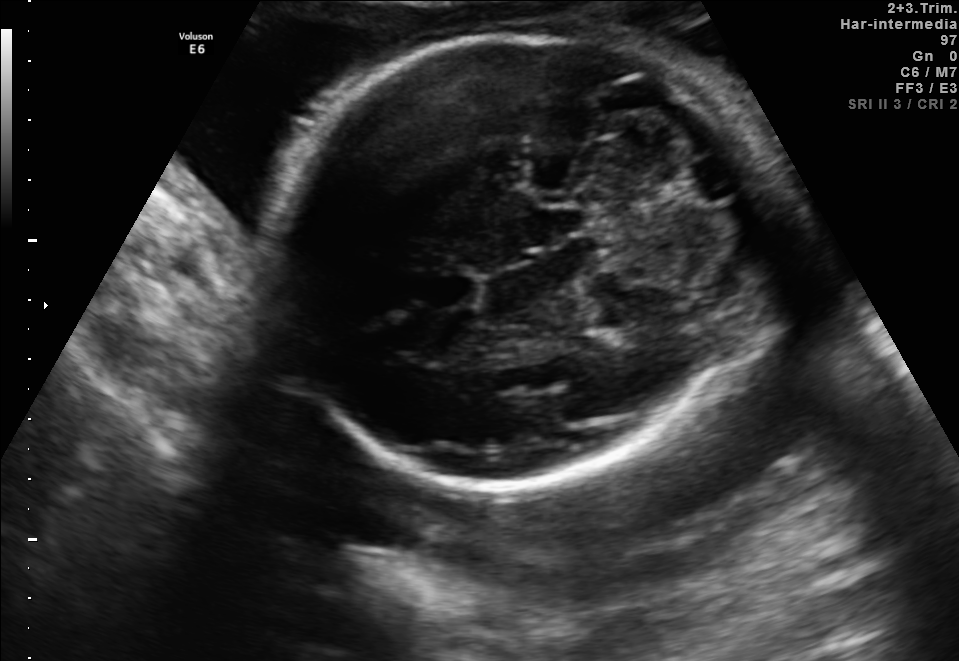
Fetal brain, trans-cerebellum plane. Locate the fetal head.

Head: [276,30,757,493]